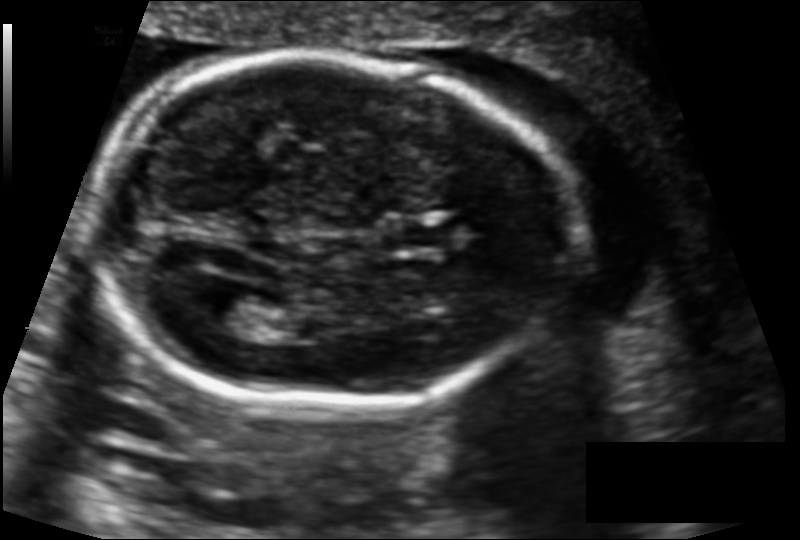
Fetal head ultrasound. Image width: 97.4 mm. Locate the cavum septum pellucidum.

CSP: [382,218,452,251]